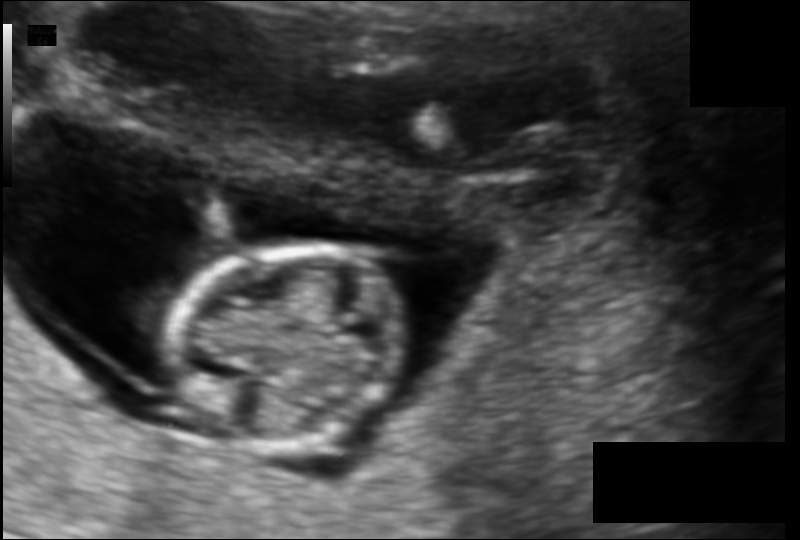
Fetal head ultrasound. Image width: 83.9 mm. Where is the fetal head?

Head bounding box: [165,244,405,443]